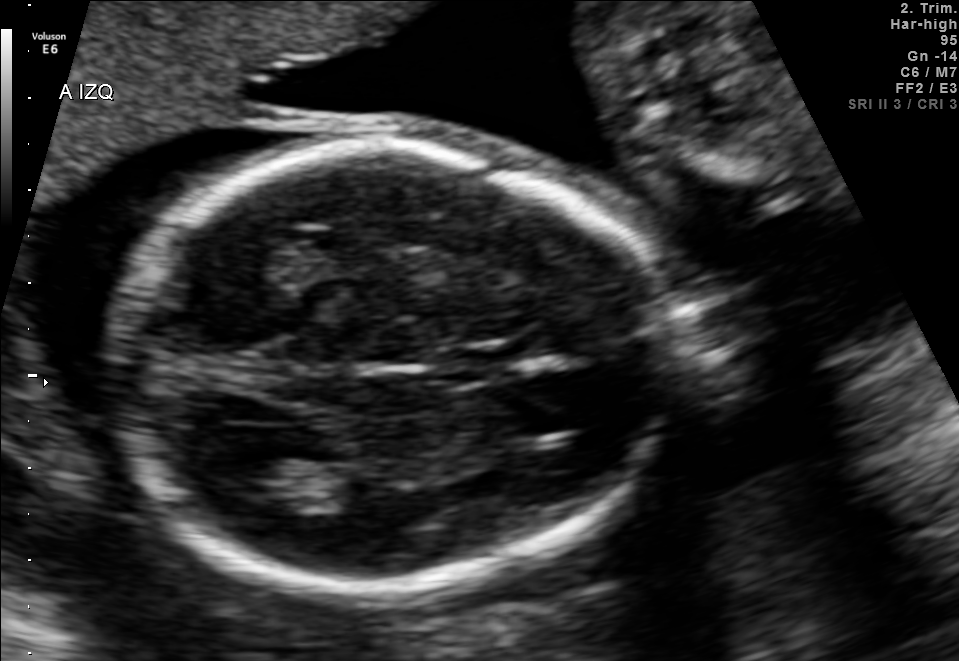
Fetal brain, trans-thalamic plane. Locate the lateral ventricle.

Lateral ventricle: [222,464,320,509]